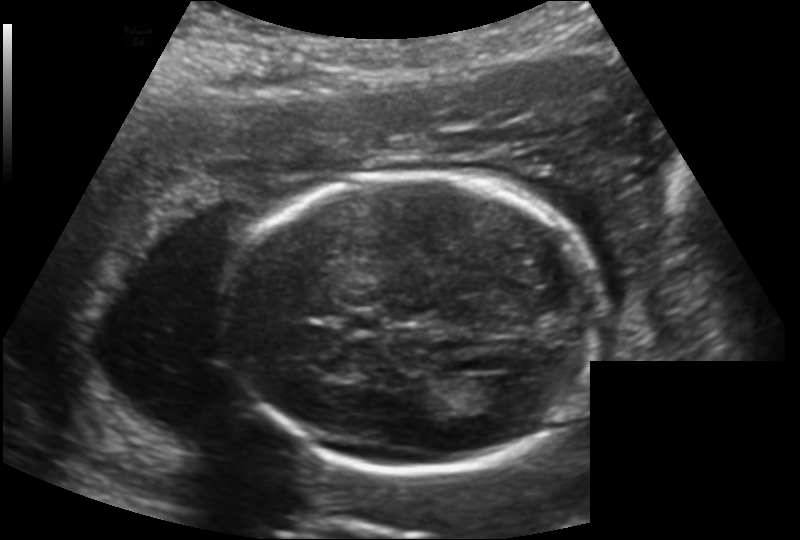
From this fetal ultrasound, estimate the head circumference (image width 135.0 mm).

Head circumference: 184.8 mm.